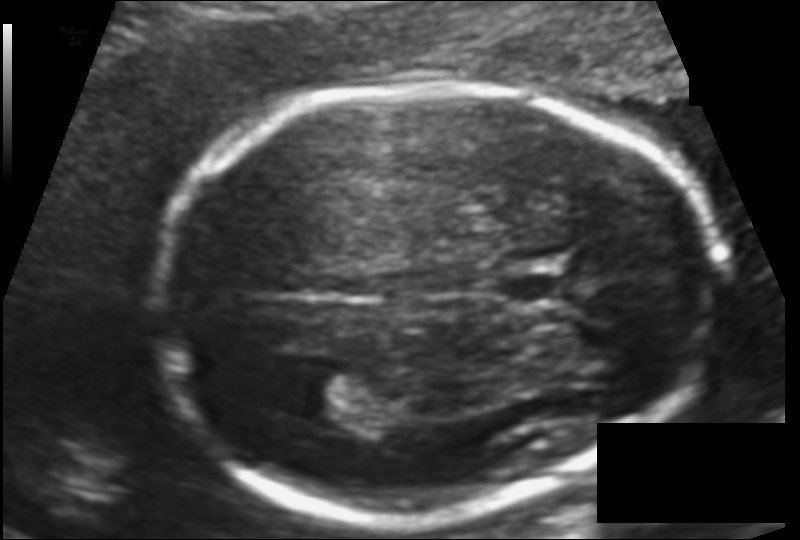
In this fetal head ultrasound, give the bounding box of the lateral ventricle. Image width: 87.8 mm.

[282,365,367,423]